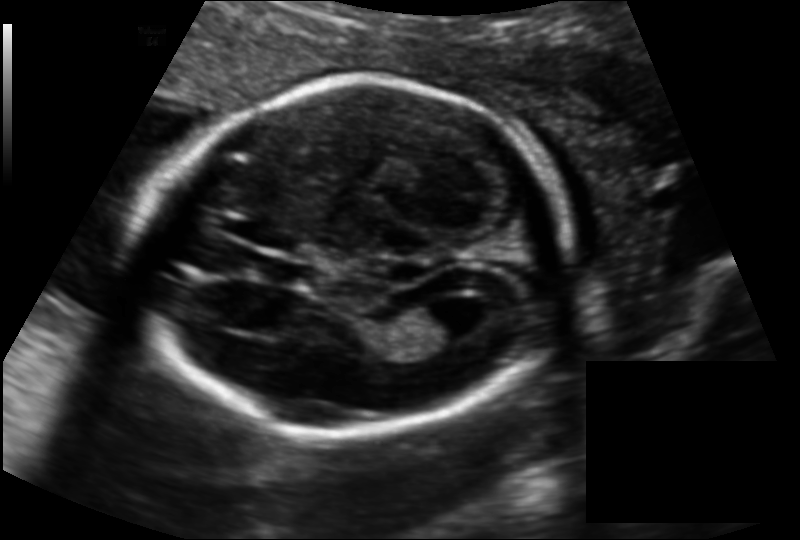
Fetal head ultrasound. Image width: 107.9 mm. Locate the fetal head and, if visible, the cavum septum pellucidum (CSP) and lateral ventricle (LV). Give bounding boxes as [x1,y1,x2,y2].

Head: [138,80,569,434]
CSP: [257,252,312,290]
Lateral ventricle: [406,280,490,355]